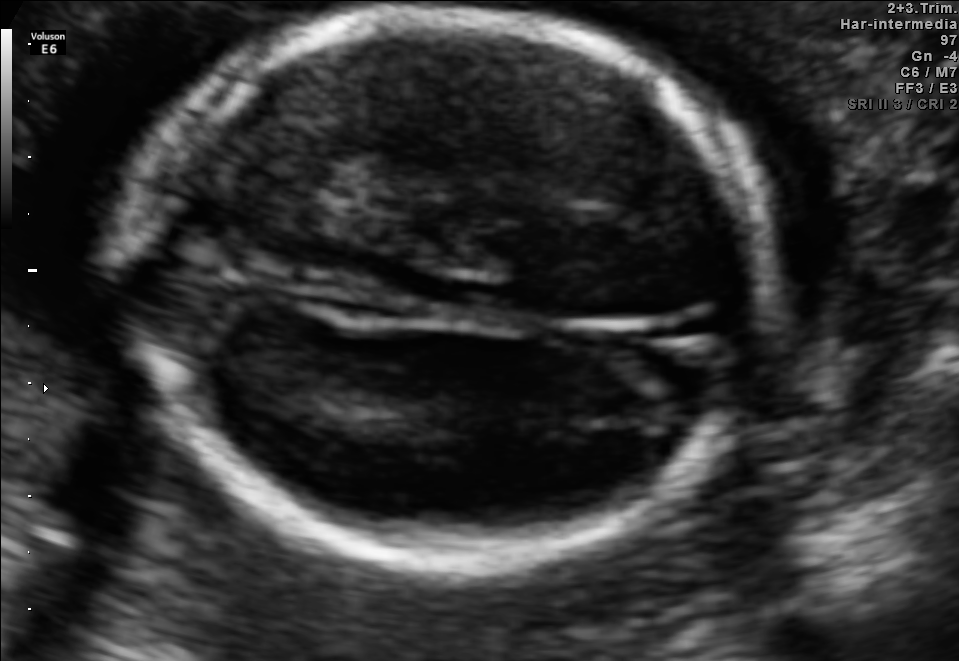
Fetal brain, trans-thalamic plane. Locate the fetal head and, if visible, the cavum septum pellucidum (CSP) and lateral ventricle (LV). Give bounding boxes as [x1,y1,x2,y2].

Head: [130,16,763,555]